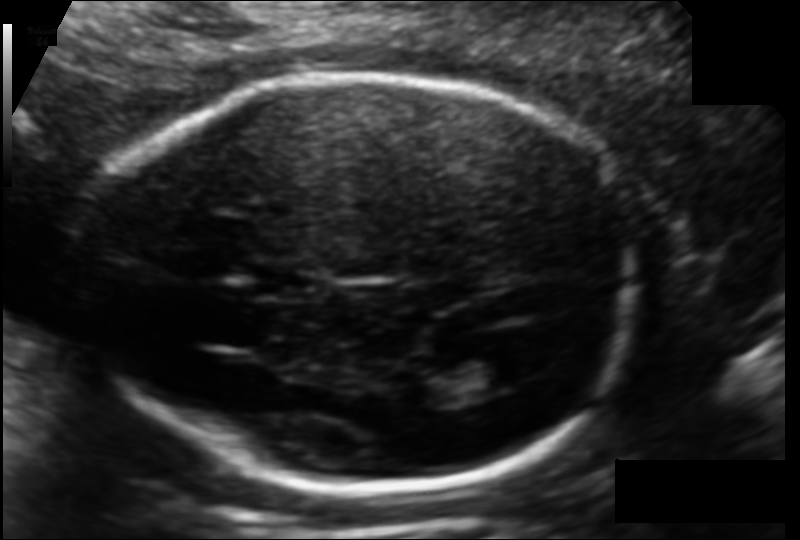
From this fetal ultrasound, estimate the head circumference (image width 90.5 mm).

Head circumference: 181.2 mm.